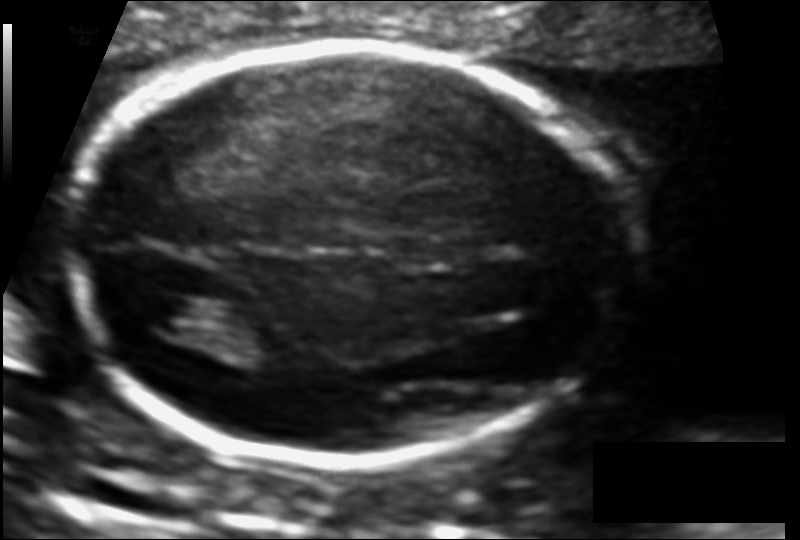
Fetal head ultrasound. Image width: 88.9 mm. Locate the fetal head.

Head: [73,47,611,466]